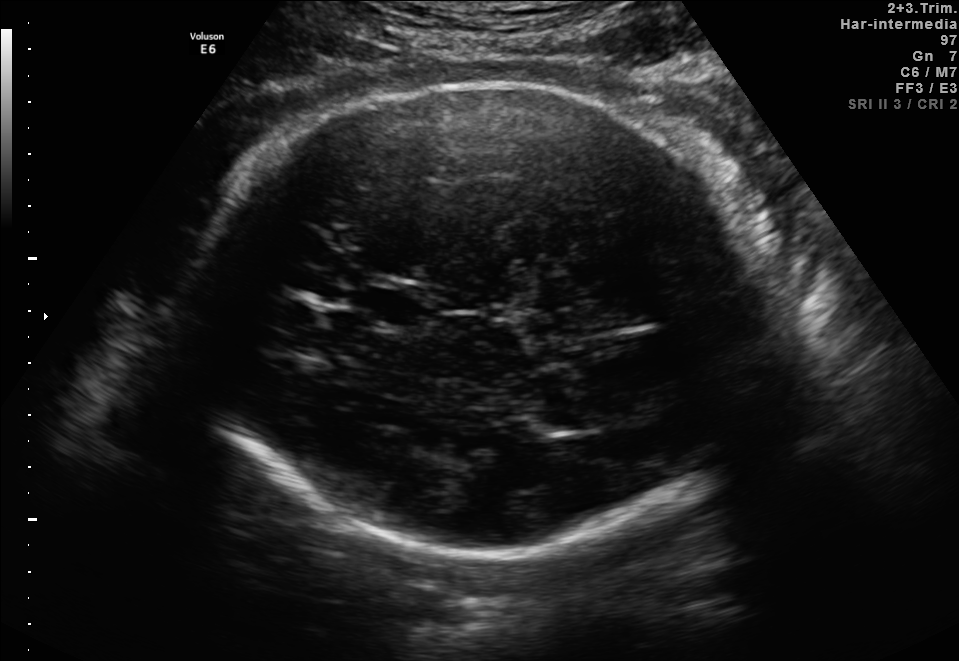
Fetal brain, trans-thalamic plane. Locate the lateral ventricle.

Lateral ventricle: [532,403,607,435]